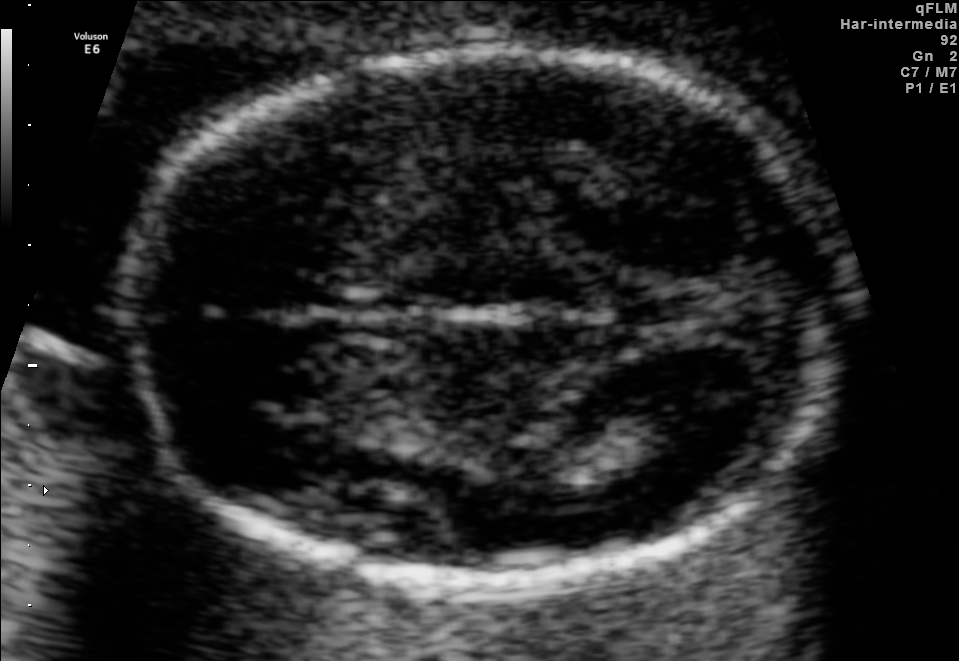
Fetal brain, trans-thalamic plane. Where is the fetal head?

Head bounding box: [124,52,841,577]